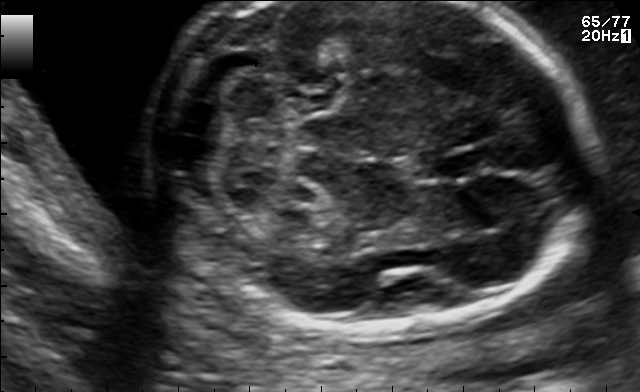
Fetal brain, trans-cerebellum plane. Where is the cavum septum pellucidum?

CSP bounding box: [432,143,494,185]